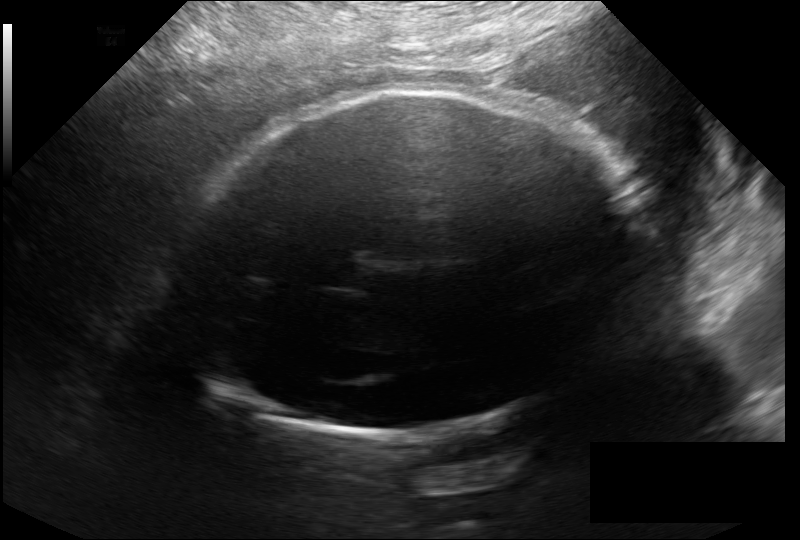
Estimate the fetal head circumference from this 2D ultrasound.

Head circumference: 320.0 mm (image width 196.9 mm).